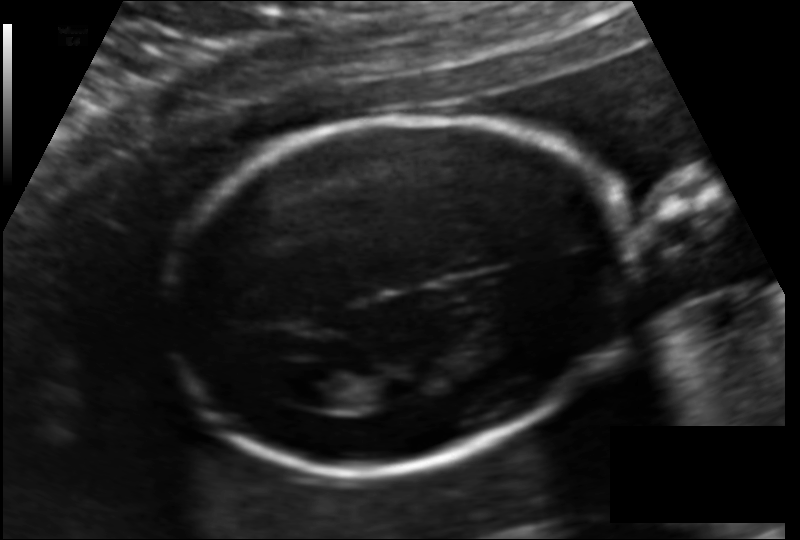
Fetal head ultrasound. Image width: 101.5 mm. Locate the fetal head.

Head: [161,117,634,469]